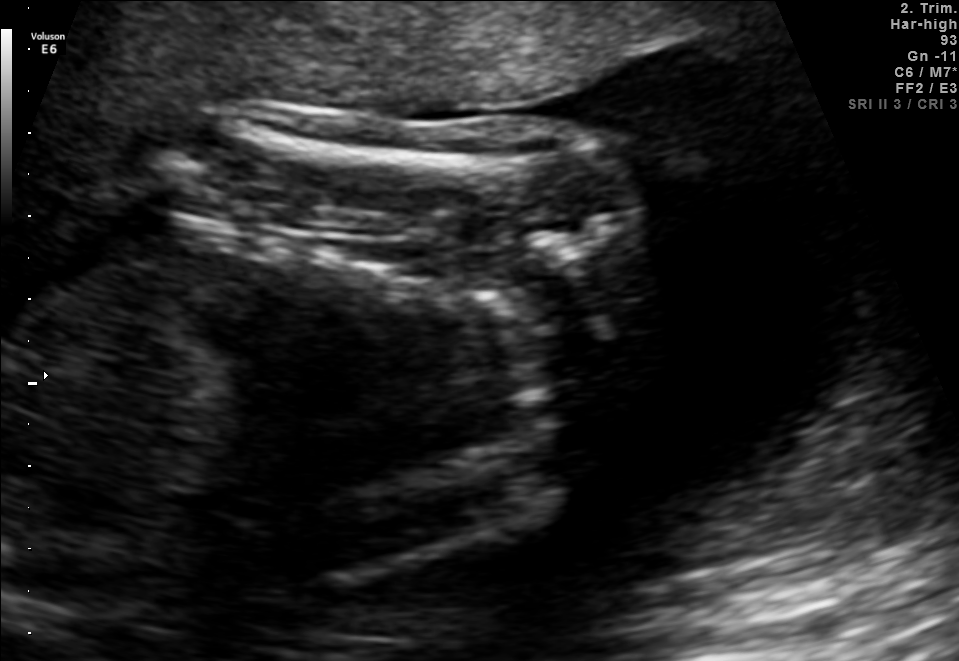
Classify this ultrasound image as one of these — fetal abdomen, fetal brain, fetal femur, fetal thorax, maternal cervix, or other. If it's fetal brain and one of the three standard brain planes (trans-thalamic, trans-cerebellum, trans-ventricular), name which.

Fetal femur